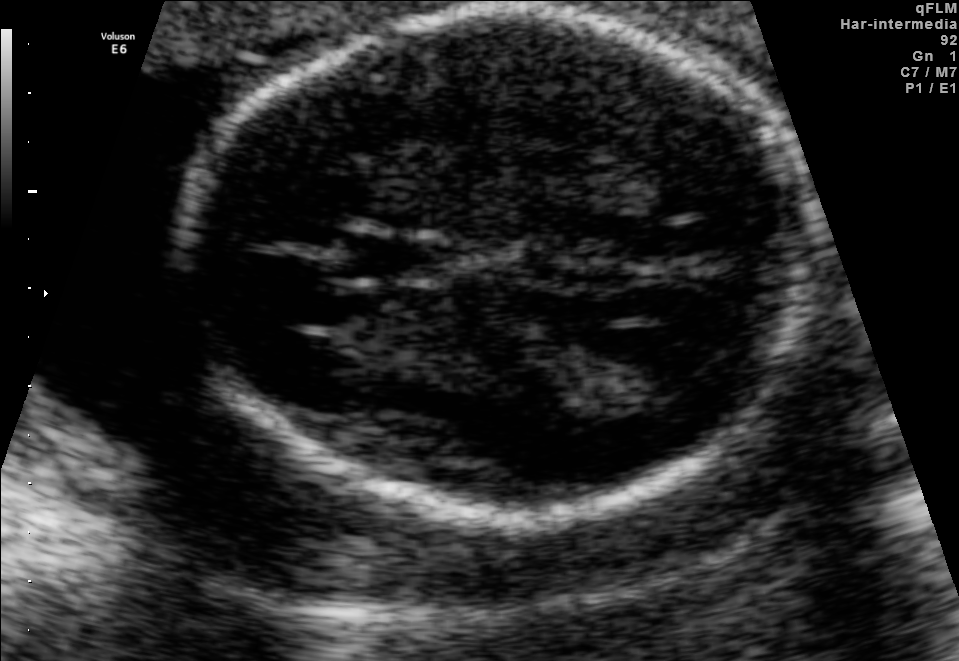
Fetal brain, trans-thalamic plane. Give [x1,y1,x2,y2] bounding boxes for each visible structure among: fetal head, CSP, LV.

Head: [184,9,815,506]
CSP: [344,235,437,280]
Lateral ventricle: [572,312,724,424]